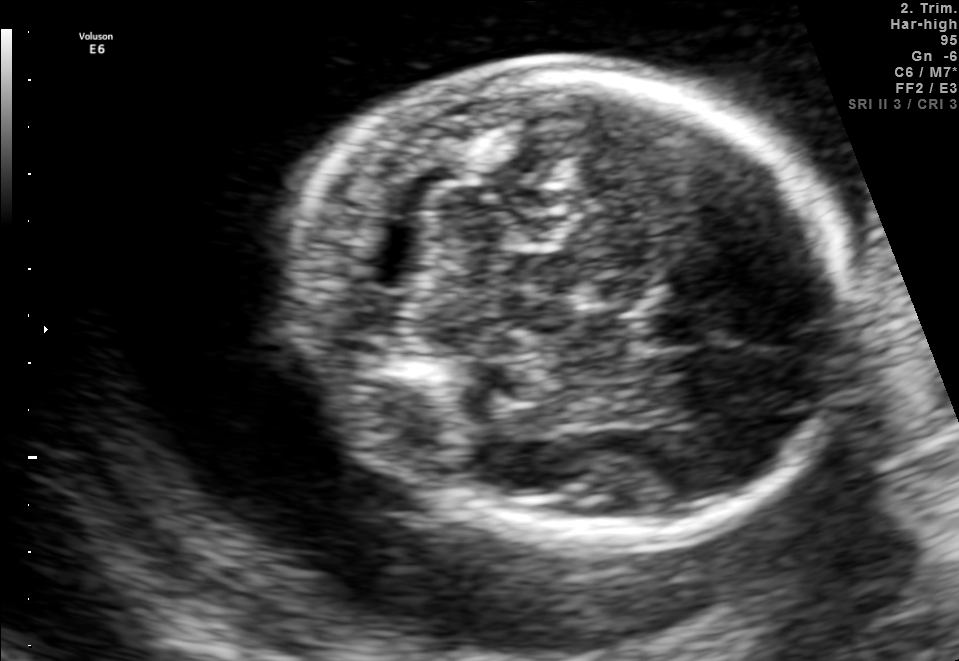
Fetal brain, trans-cerebellum plane. Locate the fetal head and, if visible, the cavum septum pellucidum (CSP) and lateral ventricle (LV). Give bounding boxes as [x1,y1,x2,y2].

Head: [299,72,852,547]
CSP: [642,305,727,355]